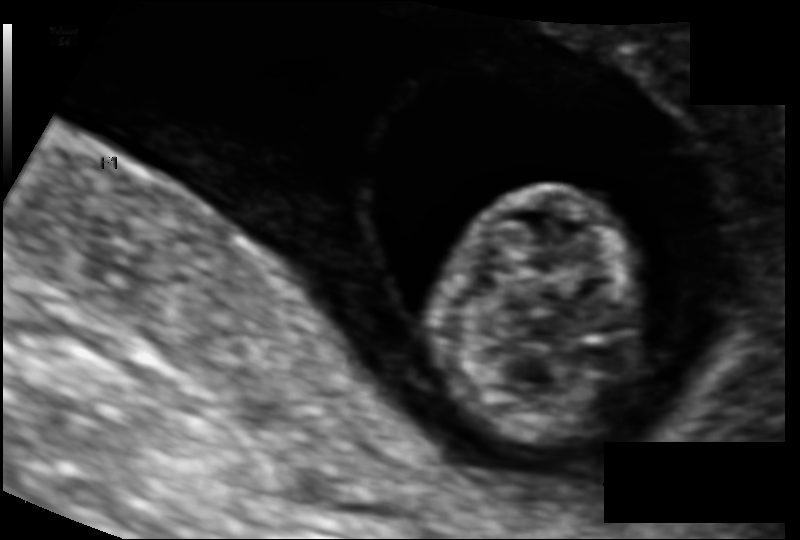
From this fetal ultrasound, estimate the head circumference (image width 75.4 mm).

Head circumference: 70.0 mm.